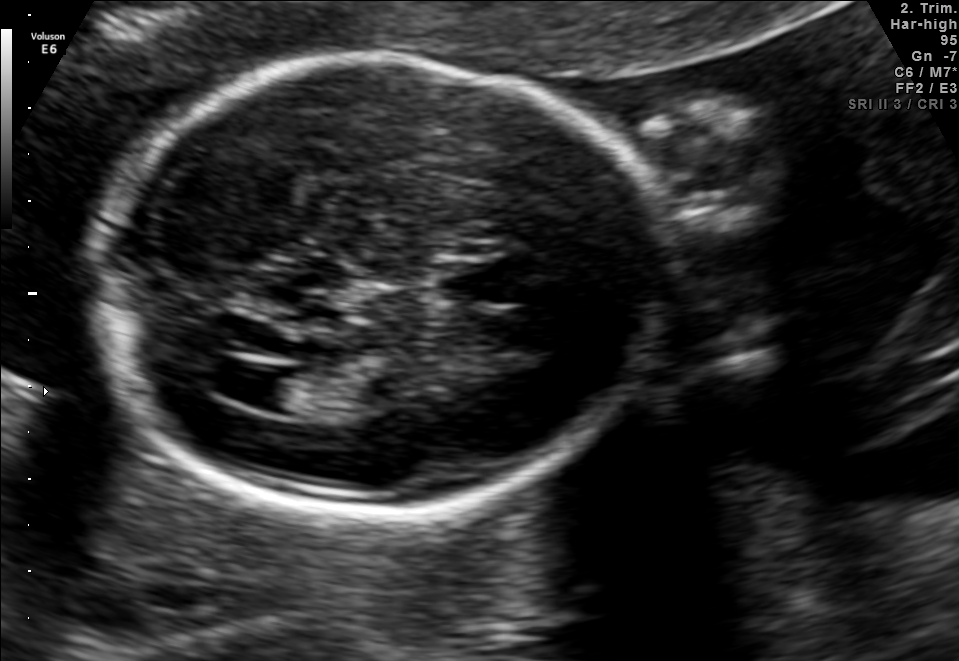
In this fetal brain, trans-ventricular plane, give the bounding box of the lateral ventricle.

[210,356,303,417]